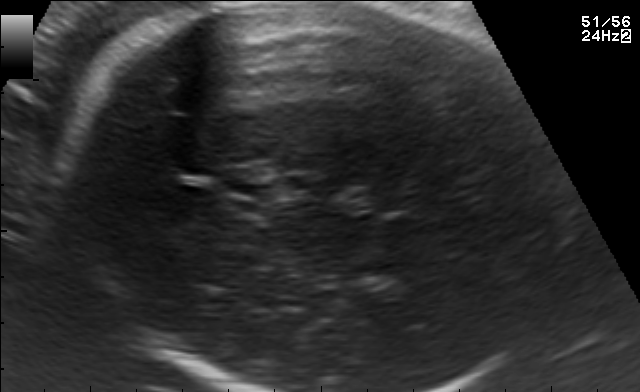
Fetal brain, trans-thalamic plane. Locate the fetal head and, if visible, the cavum septum pellucidum (CSP) and lateral ventricle (LV). Give bounding boxes as [x1,y1,x2,y2].

Head: [69,4,553,391]